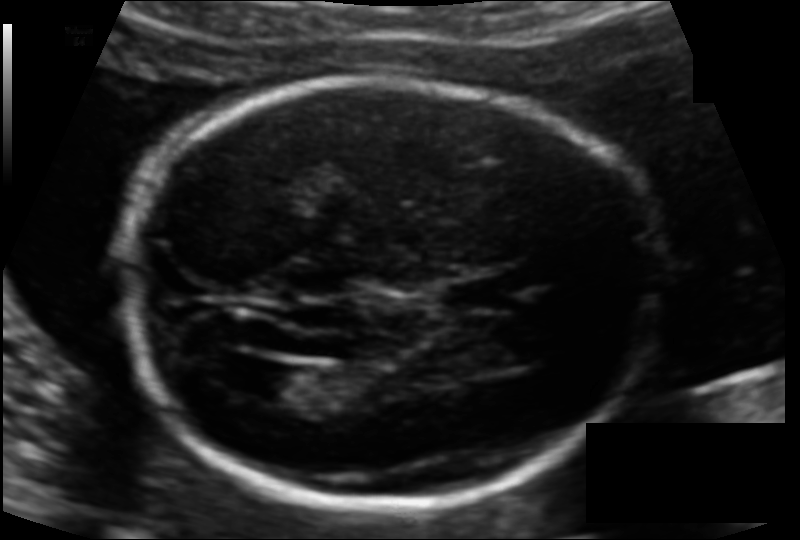
From this fetal ultrasound, estimate the head circumference (image width 90.3 mm).

Head circumference: 176.2 mm.